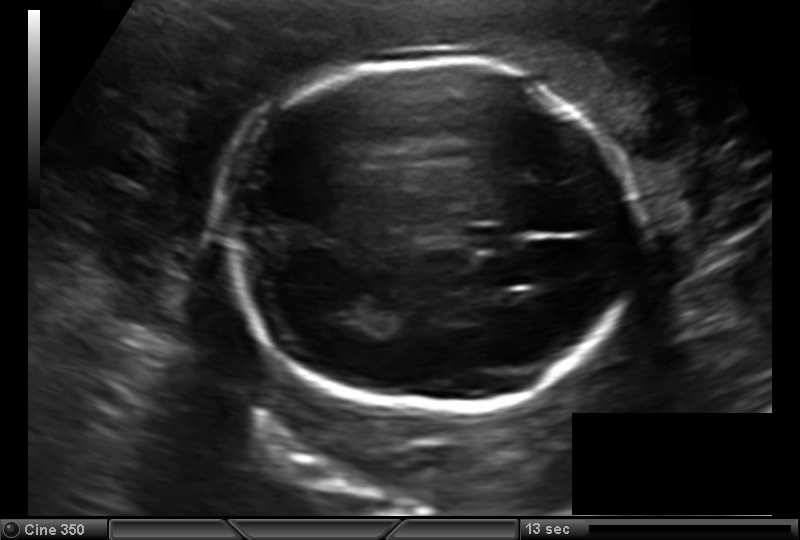
In this fetal head ultrasound, give bounding boxes for the head outline, cavum septum pellucidum (CSP), and lateral ventricle (LV), where visible. Image width: 125.6 mm.

Head: [223,60,642,408]
CSP: [466,226,518,248]
Lateral ventricle: [325,285,379,329]